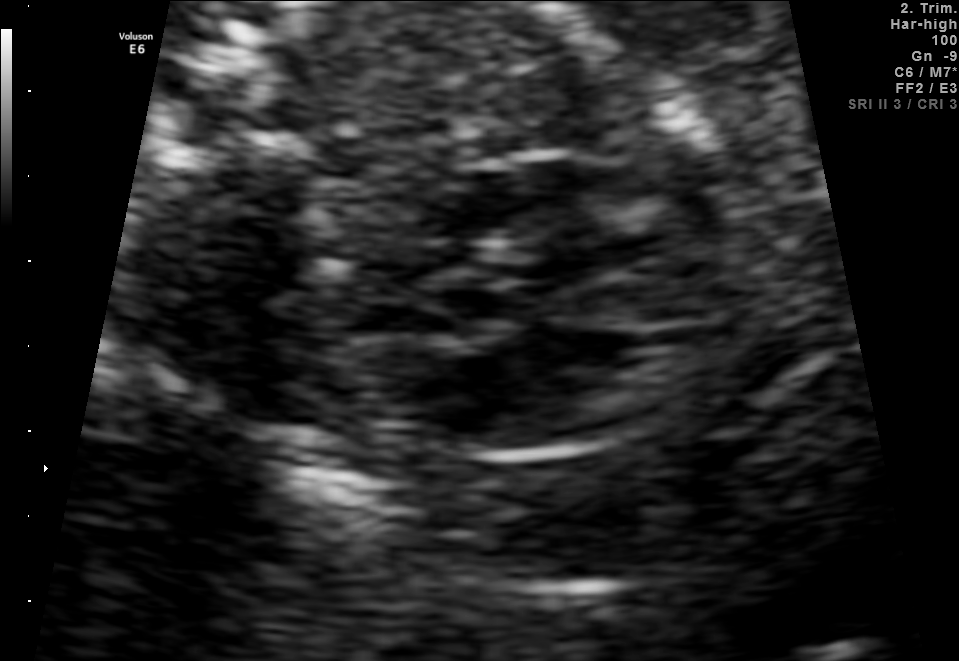
This is a 2D ultrasound frame. Does it show fetal abdomen, fetal brain, fetal femur, fetal thorax, maternal cervix, or other? If it's fetal brain and one of the three standard brain planes (trans-thalamic, trans-cerebellum, trans-ventricular), name which.

Fetal thorax